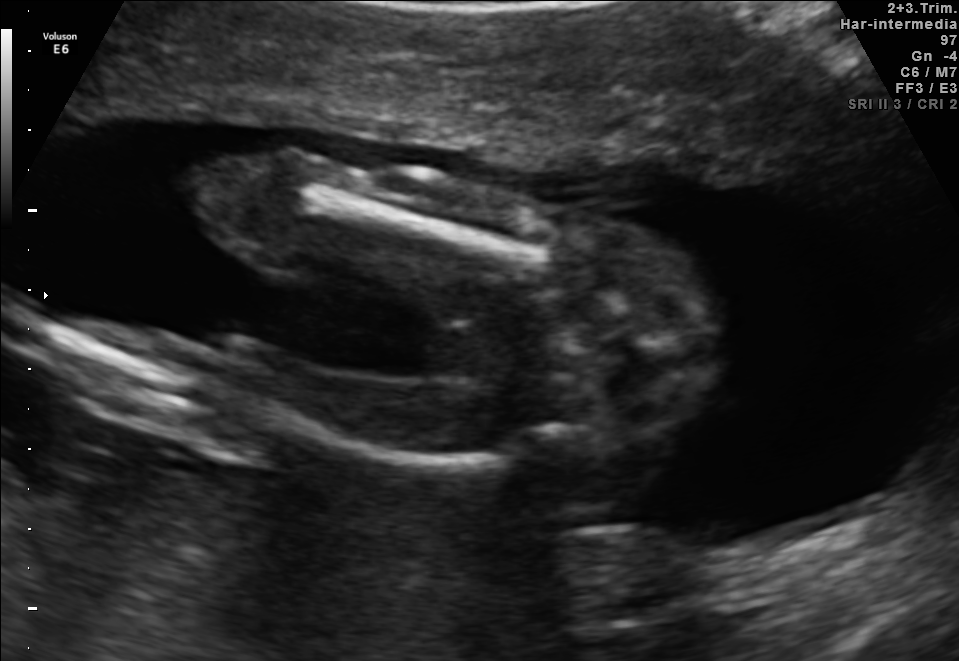
Identify the standard plane in this ultrasound image: fetal abdomen, fetal brain, fetal femur, fetal thorax, maternal cervix, or other. If it's fetal brain and one of the three standard brain planes (trans-thalamic, trans-cerebellum, trans-ventricular), name which.

Fetal femur